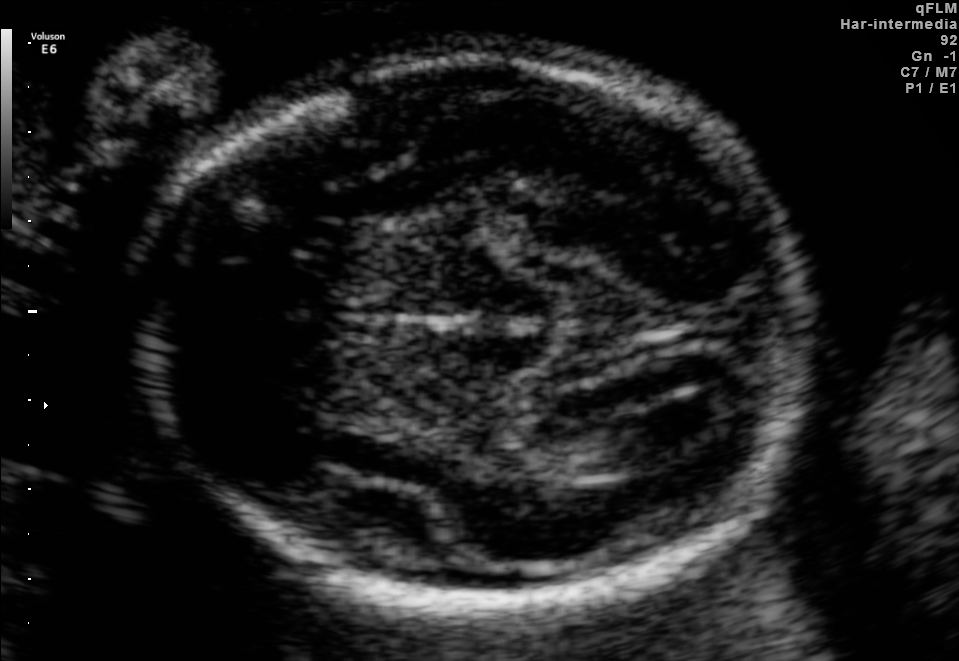
Fetal brain, trans-thalamic plane. Locate the lateral ventricle.

Lateral ventricle: [554,395,710,481]